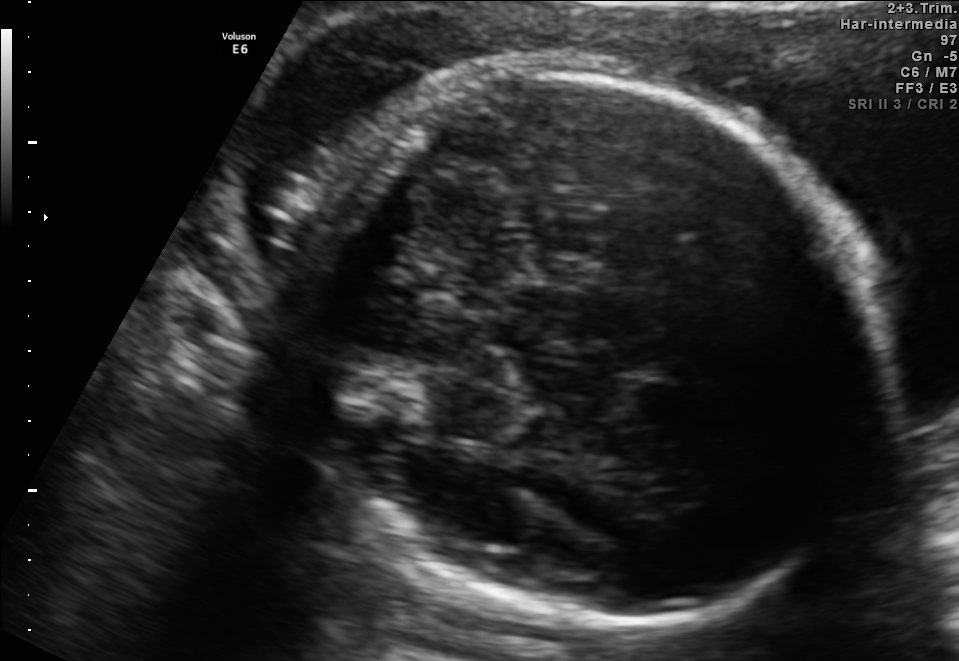
Fetal brain, trans-thalamic plane. Give [x1,y1,x2,y2] bounding boxes for each visible structure among: fetal head, CSP, LV.

Head: [293,62,882,627]